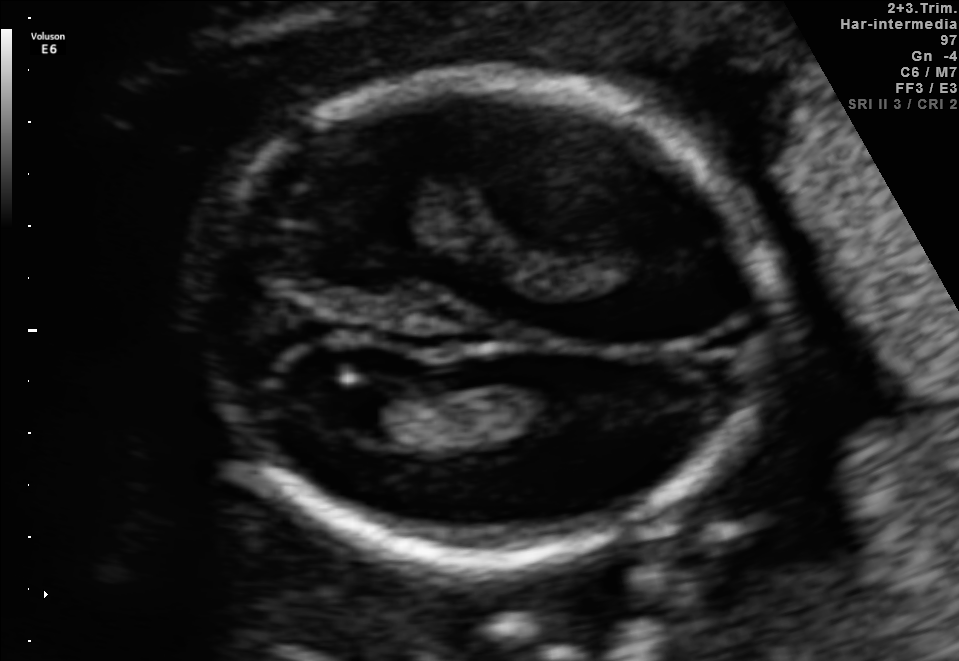
Fetal brain, trans-ventricular plane. Locate the lateral ventricle.

Lateral ventricle: [303,377,401,442]